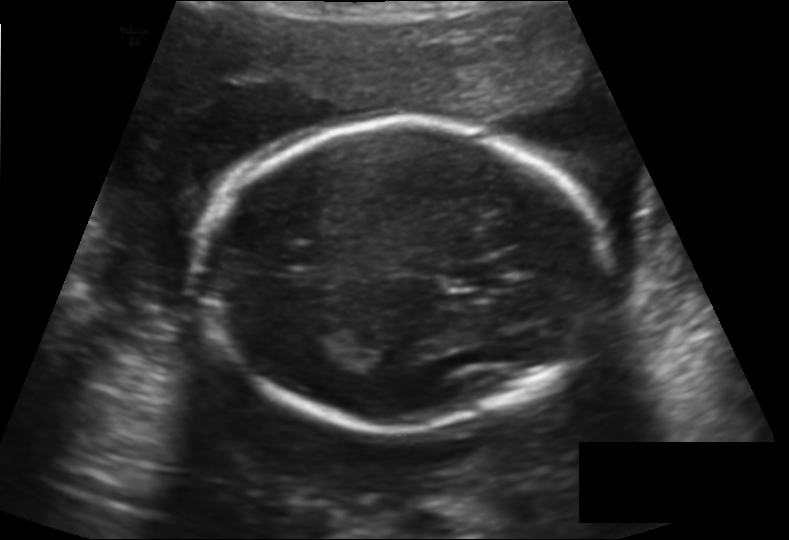
Fetal head ultrasound. Image width: 124.3 mm. Locate the fetal head.

Head: [207,119,601,431]